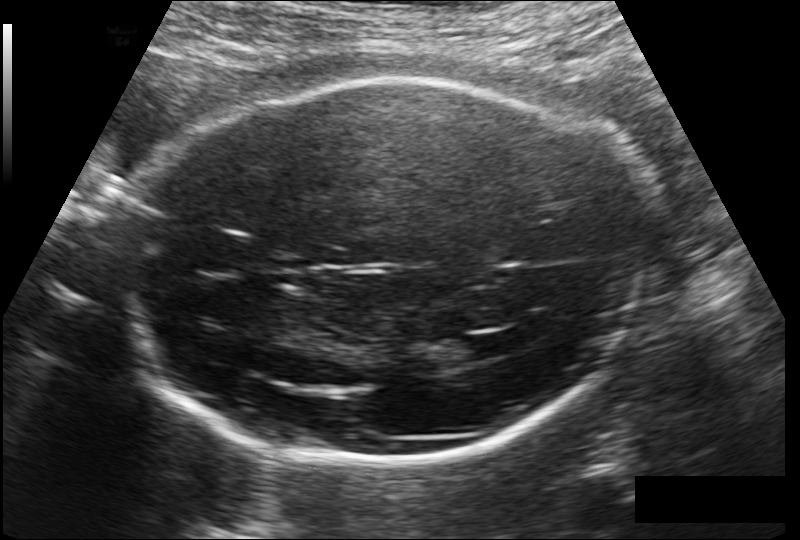
Estimate the fetal head circumference from this 2D ultrasound.

Head circumference: 262.3 mm (image width 142.1 mm).